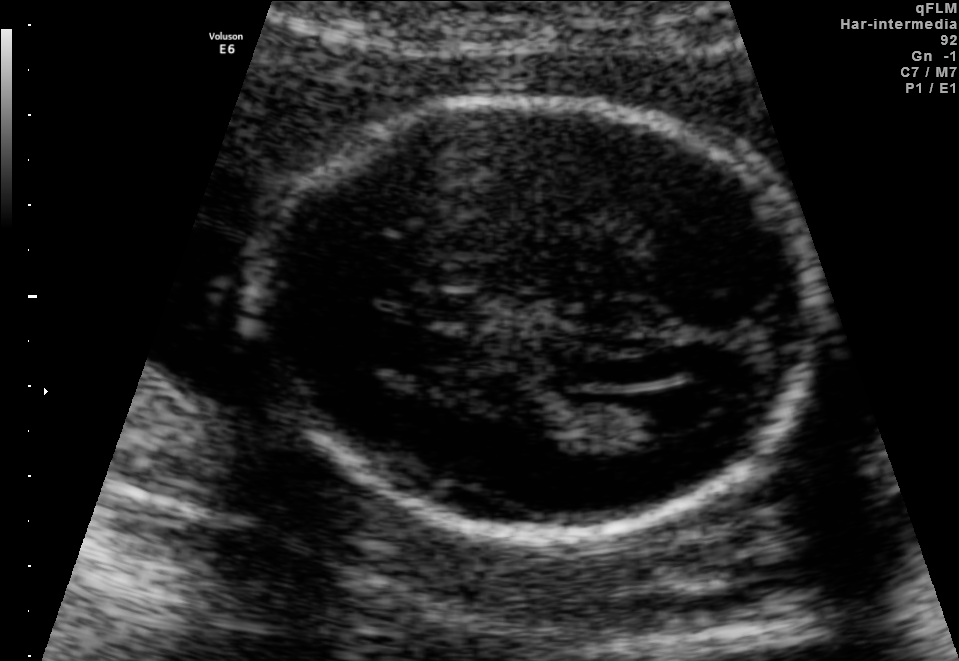
In this fetal brain, trans-ventricular plane, give the bounding box of the lateral ventricle.

[616,384,711,450]